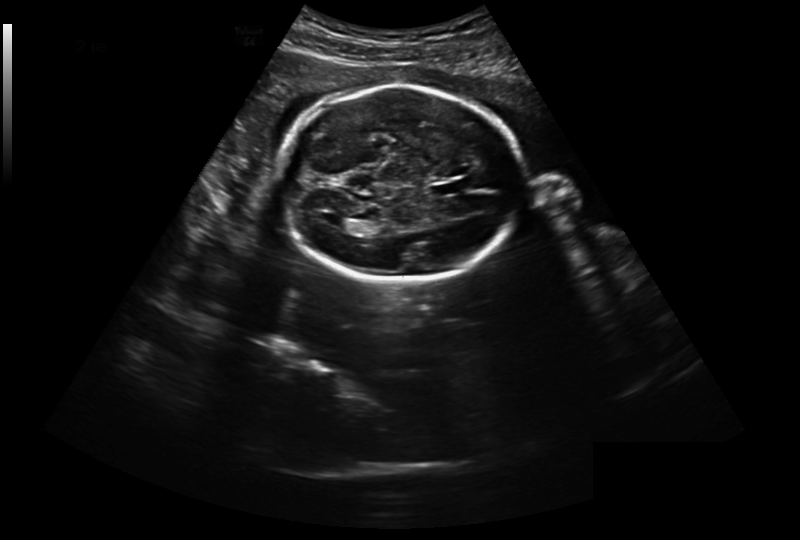
Measure the fetal head circumference shown in this ultrasound image. Image width: 241.1 mm.

Head circumference: 213.8 mm.